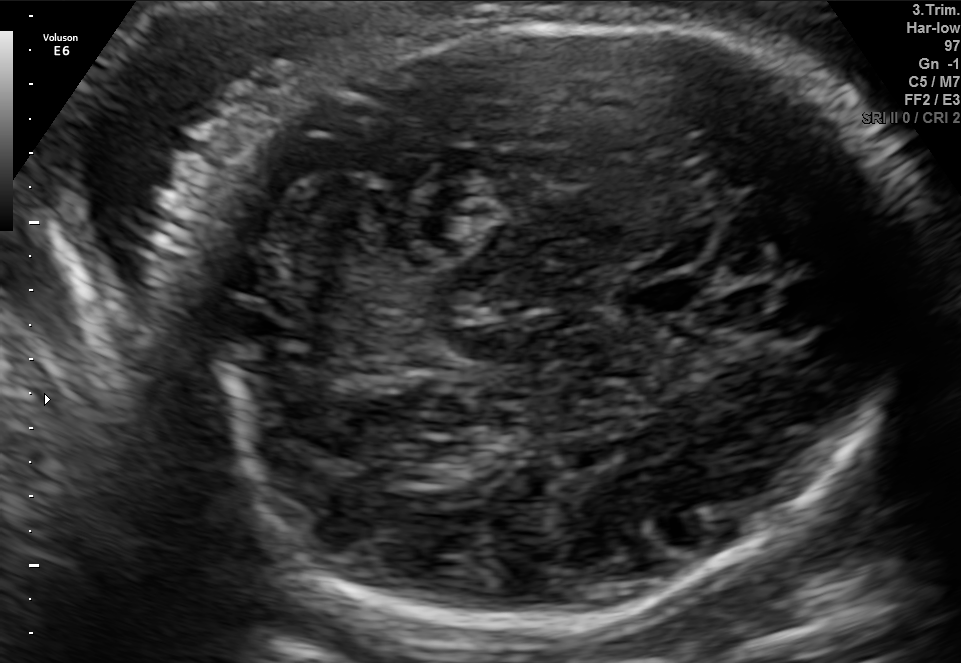
Fetal brain, trans-cerebellum plane. Locate the fetal head and, if visible, the cavum septum pellucidum (CSP) and lateral ventricle (LV). Give bounding boxes as [x1,y1,x2,y2].

Head: [201,18,918,623]
CSP: [617,262,712,329]